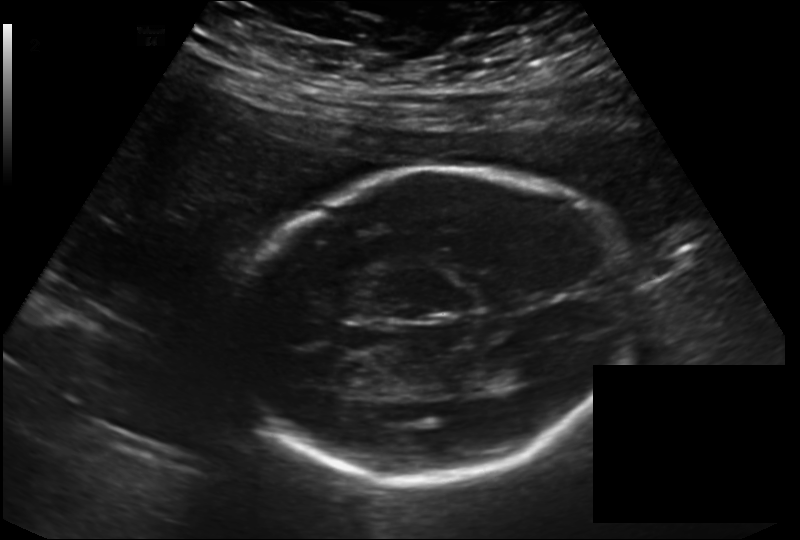
Fetal head ultrasound. Image width: 158.6 mm. Where is the fetal head?

Head bounding box: [239,167,633,483]